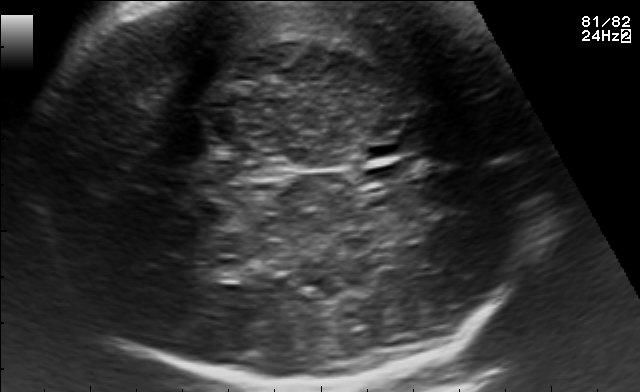
In this fetal brain, trans-thalamic plane, give bounding boxes for the head outline, cavum septum pellucidum (CSP), and lateral ventricle (LV), where visible.

Head: [26,3,546,388]